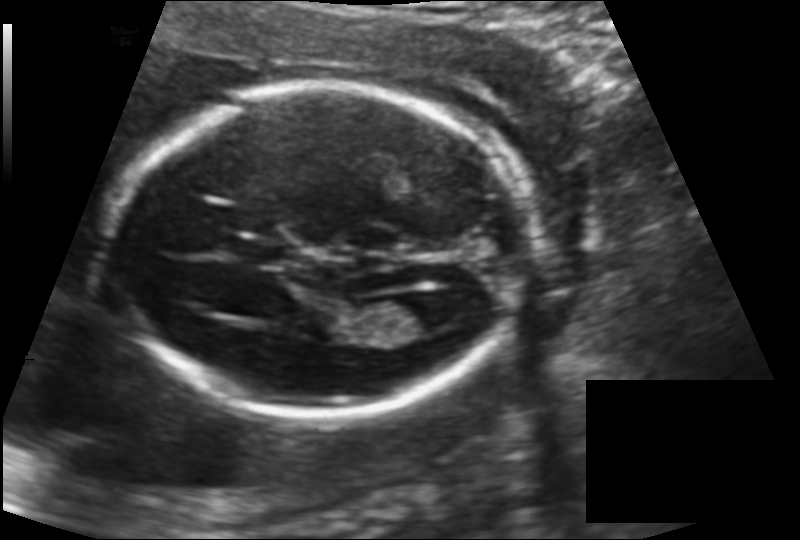
In this fetal head ultrasound, give the bounding box of the fetal head. Image width: 113.5 mm.

[118,85,517,413]